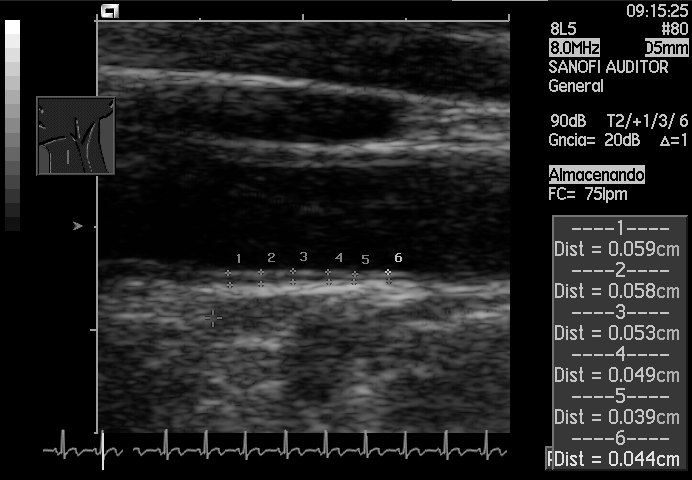
Classify this ultrasound image as one of these — fetal abdomen, fetal brain, fetal femur, fetal thorax, maternal cervix, or other. If it's fetal brain and one of the three standard brain planes (trans-thalamic, trans-cerebellum, trans-ventricular), name which.

Other